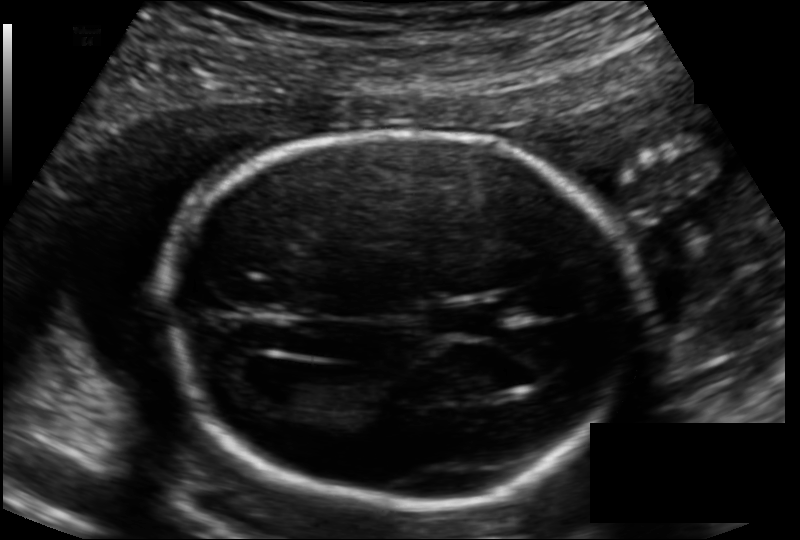
In this fetal head ultrasound, give the bounding box of the lateral ventricle. Image width: 100.8 mm.

[239,353,324,411]